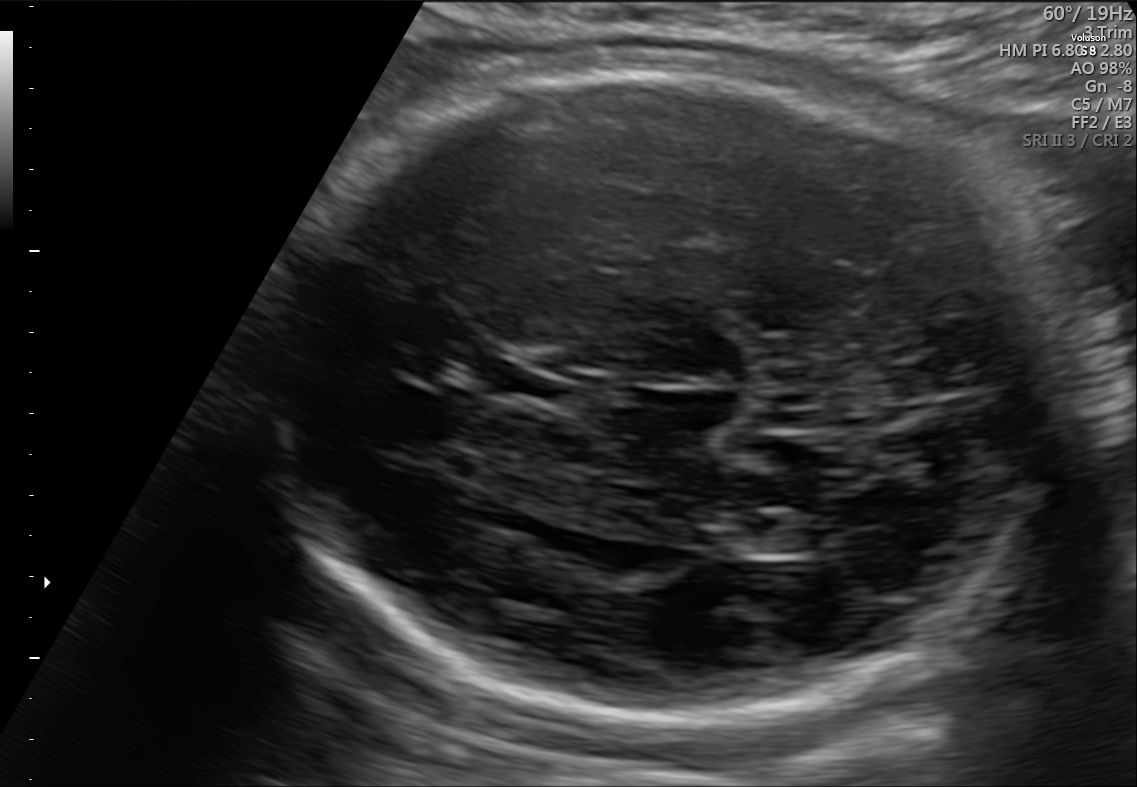
In this fetal brain, trans-ventricular plane, give bounding boxes for the head outline, cavum septum pellucidum (CSP), and lateral ventricle (LV), where visible.

Head: [260,56,1100,733]